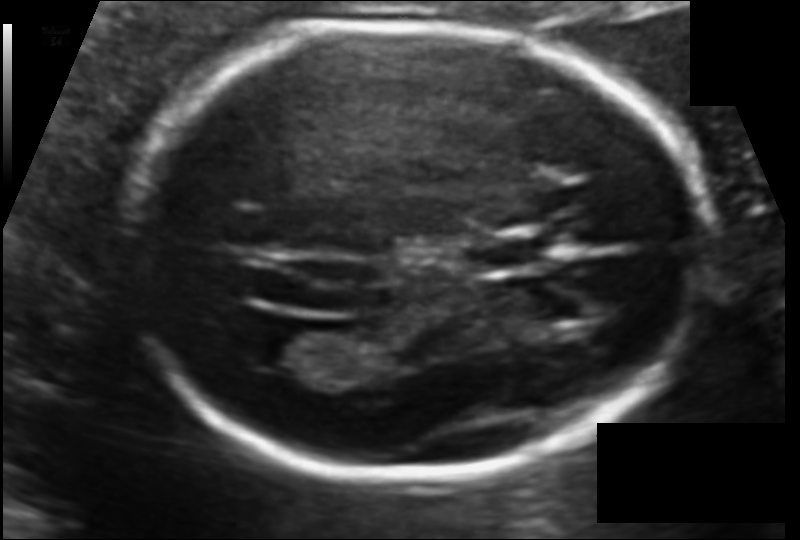
Estimate the fetal head circumference from this 2D ultrasound. Image width: 85.6 mm.

Head circumference: 180.2 mm.